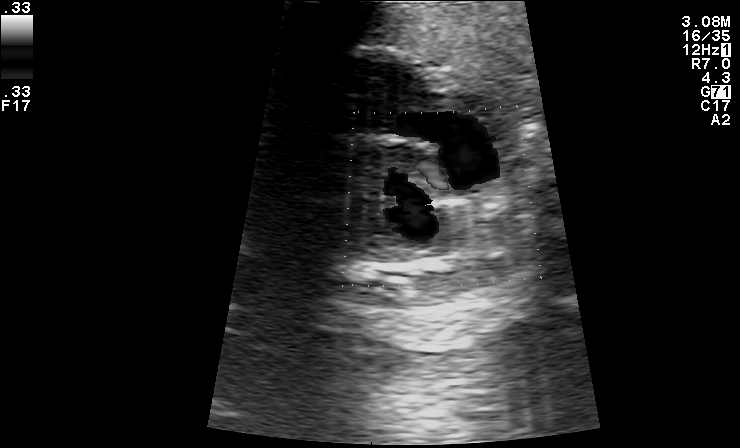
Which standard ultrasound plane is shown: fetal abdomen, fetal brain, fetal femur, fetal thorax, maternal cervix, or other? If it's fetal brain and one of the three standard brain planes (trans-thalamic, trans-cerebellum, trans-ventricular), name which.

Other